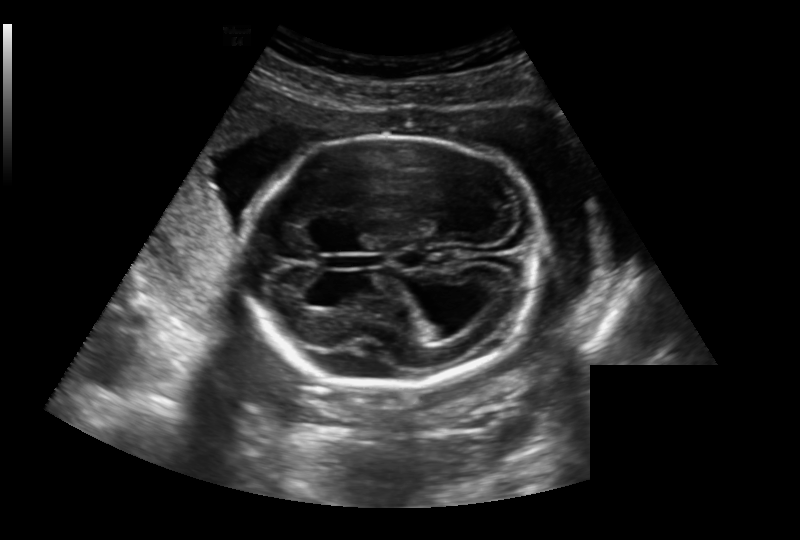
Measure the fetal head circumference shown in this ultrasound image. Image width: 188.6 mm.

Head circumference: 210.9 mm.